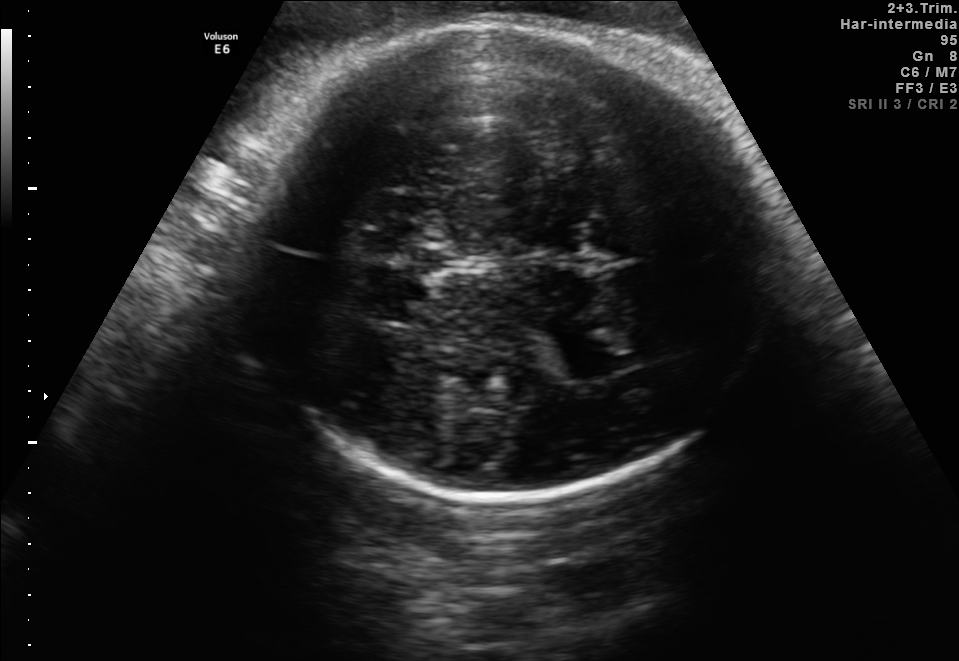
Fetal brain, trans-thalamic plane. Where is the fetal head?

Head bounding box: [240,24,781,501]